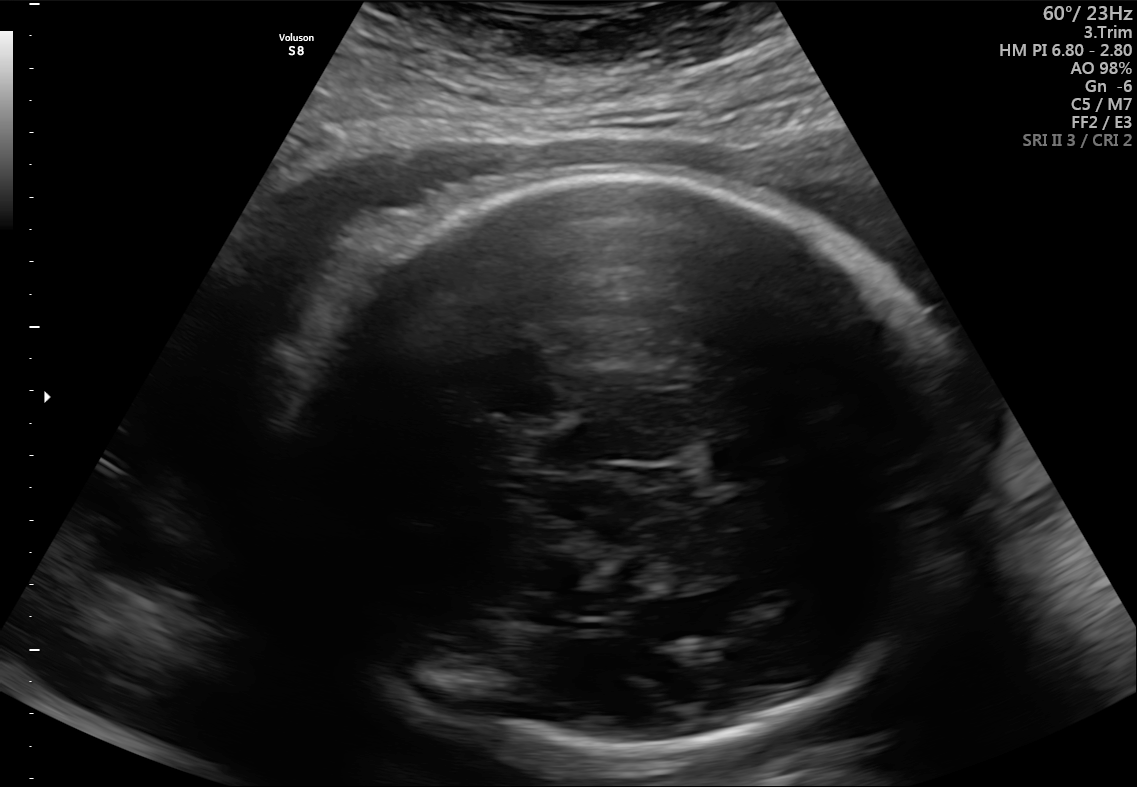
Fetal brain, trans-thalamic plane. Where is the cavum septum pellucidum?

CSP bounding box: [710,440,777,479]